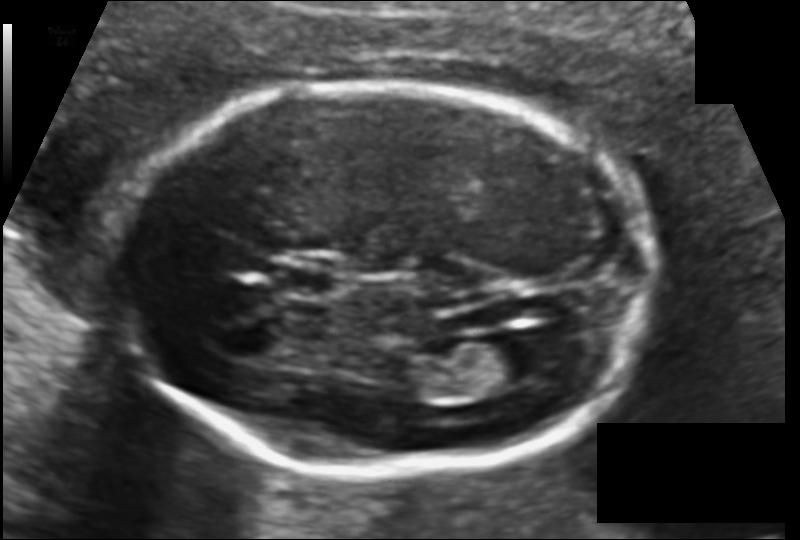
Fetal head ultrasound. Image width: 90.6 mm. Where is the fetal head?

Head bounding box: [122,84,657,474]